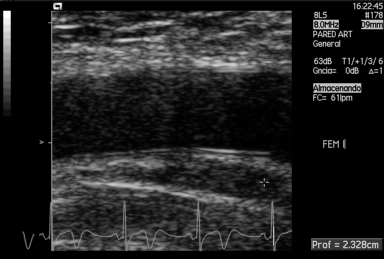
Classify this ultrasound image as one of these — fetal abdomen, fetal brain, fetal femur, fetal thorax, maternal cervix, or other. If it's fetal brain and one of the three standard brain planes (trans-thalamic, trans-cerebellum, trans-ventricular), name which.

Other